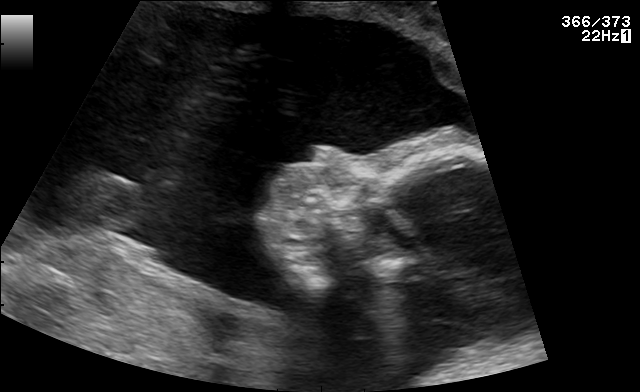
Which standard ultrasound plane is shown: fetal abdomen, fetal brain, fetal femur, fetal thorax, maternal cervix, or other? If it's fetal brain and one of the three standard brain planes (trans-thalamic, trans-cerebellum, trans-ventricular), name which.

Other